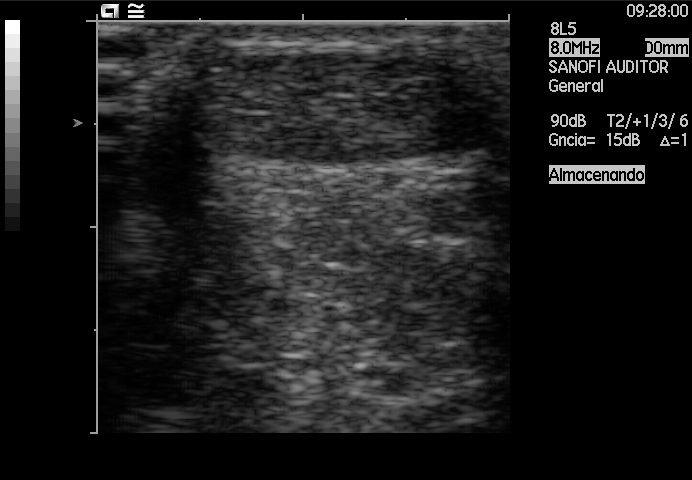
Identify the standard plane in this ultrasound image: fetal abdomen, fetal brain, fetal femur, fetal thorax, maternal cervix, or other. If it's fetal brain and one of the three standard brain planes (trans-thalamic, trans-cerebellum, trans-ventricular), name which.

Other